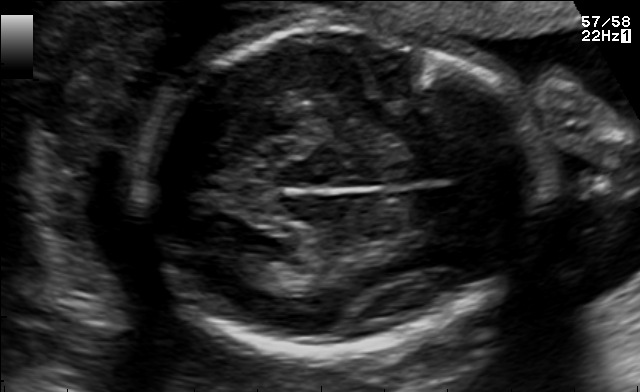
Which standard ultrasound plane is shown: fetal abdomen, fetal brain, fetal femur, fetal thorax, maternal cervix, or other? If it's fetal brain and one of the three standard brain planes (trans-thalamic, trans-cerebellum, trans-ventricular), name which.

Fetal brain (trans-thalamic plane)